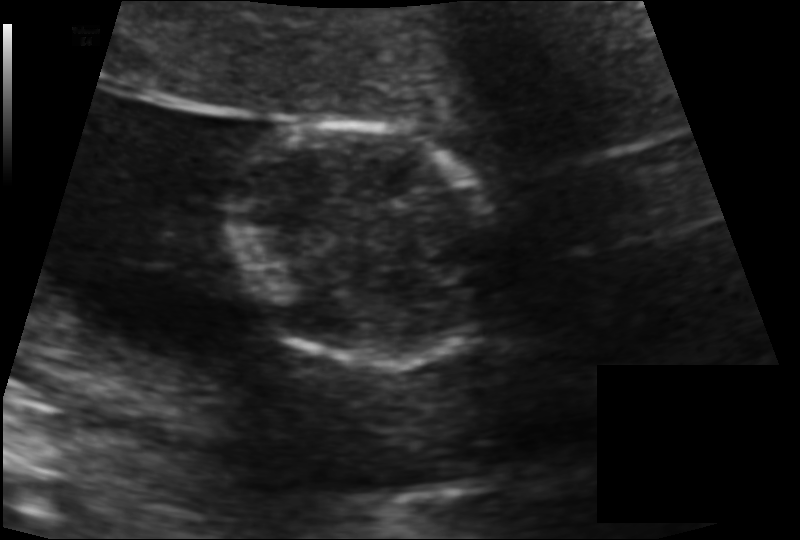
In this fetal head ultrasound, give bounding boxes for the head outline, cavum septum pellucidum (CSP), and lateral ventricle (LV), where visible. Image width: 91.8 mm.

Head: [223,122,494,368]